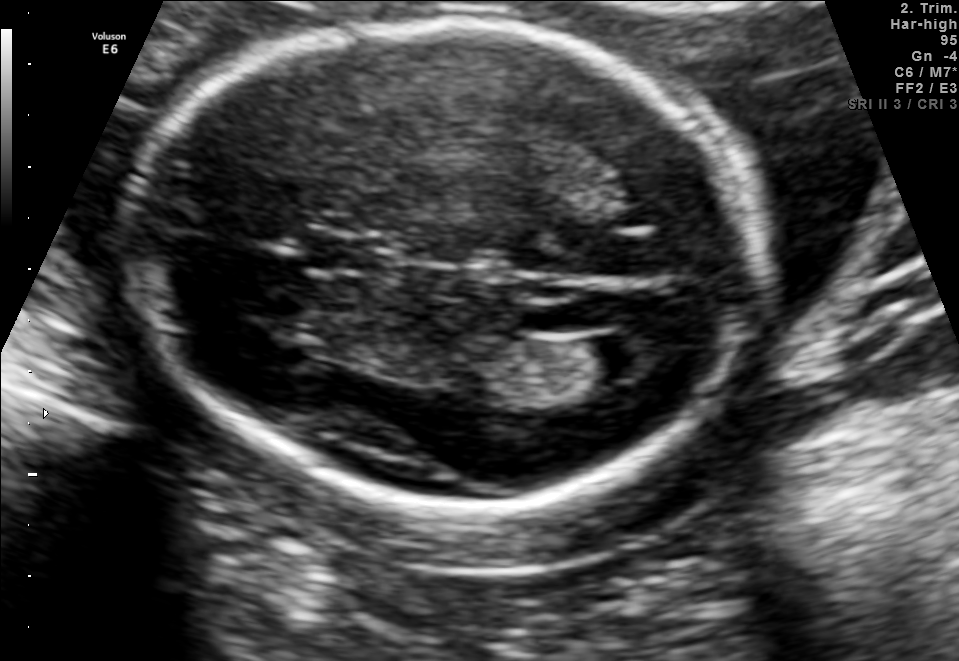
Fetal brain, trans-ventricular plane. Locate the fetal head.

Head: [114,6,785,521]